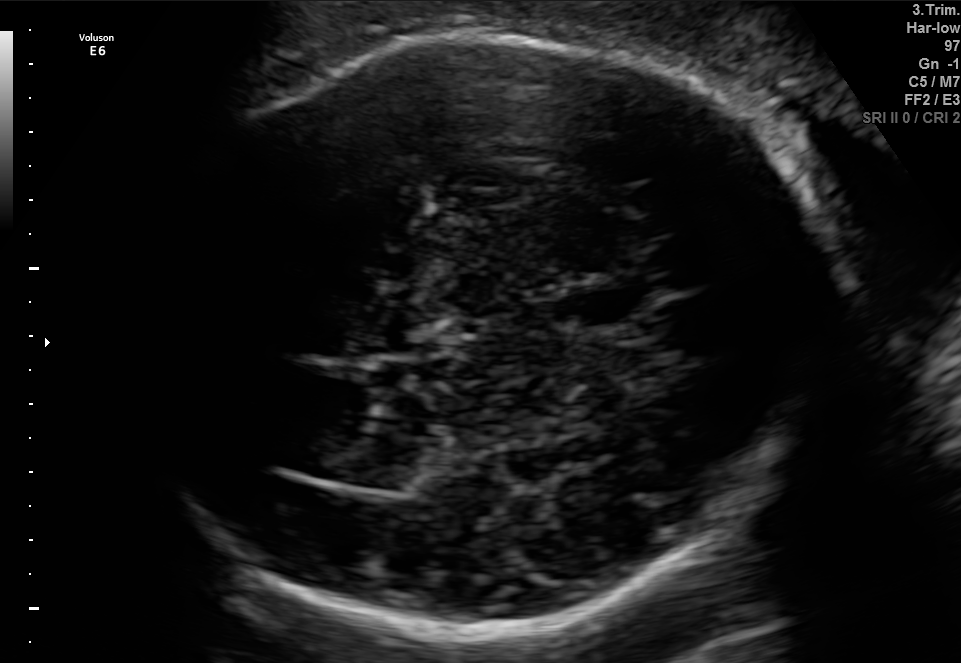
In this fetal brain, trans-thalamic plane, give bounding boxes for the head outline, cavum septum pellucidum (CSP), and lateral ventricle (LV), where visible.

Head: [140,33,831,634]
CSP: [549,273,655,336]
Lateral ventricle: [294,403,427,499]